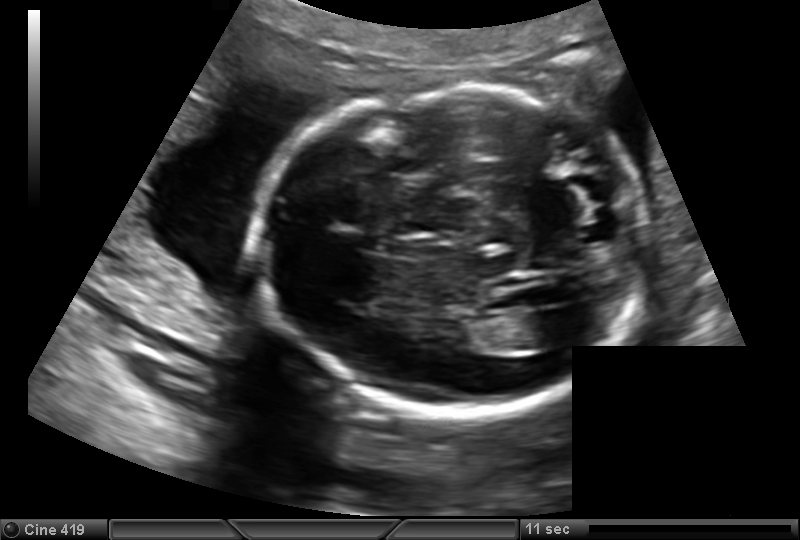
Measure the fetal head circumference shown in this ultrasound image. Image width: 120.7 mm.

Head circumference: 176.9 mm.